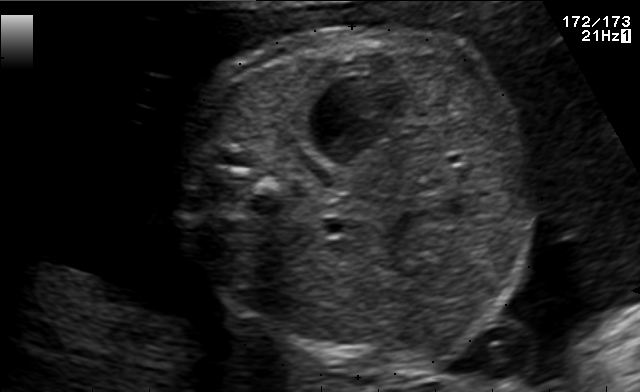
Identify the standard plane in this ultrasound image: fetal abdomen, fetal brain, fetal femur, fetal thorax, maternal cervix, or other. If it's fetal brain and one of the three standard brain planes (trans-thalamic, trans-cerebellum, trans-ventricular), name which.

Other